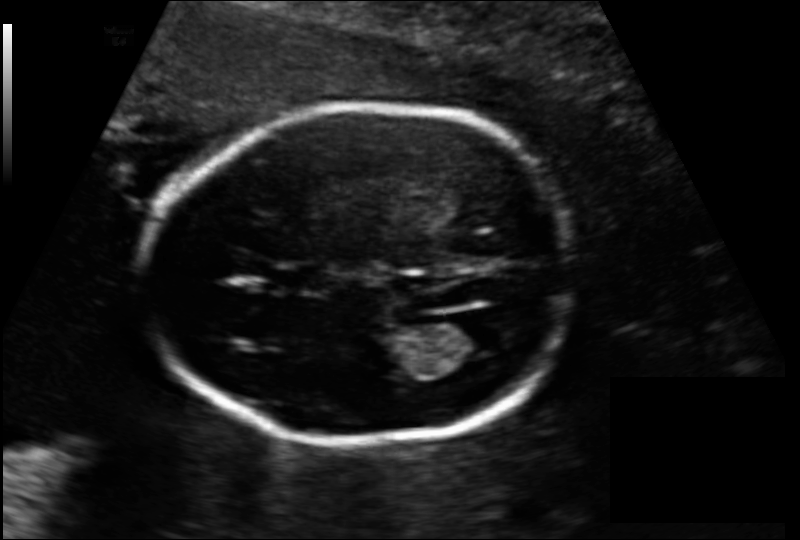
Fetal head ultrasound. Image width: 109.4 mm. Where is the cavum septum pellucidum?

CSP bounding box: [267,264,328,291]